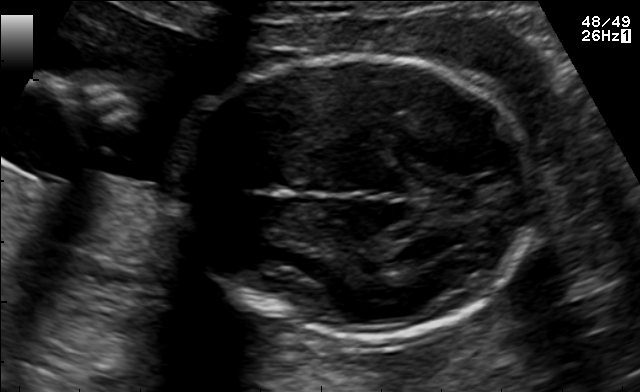
Fetal brain, trans-thalamic plane. Locate the fetal head.

Head: [182,56,537,340]